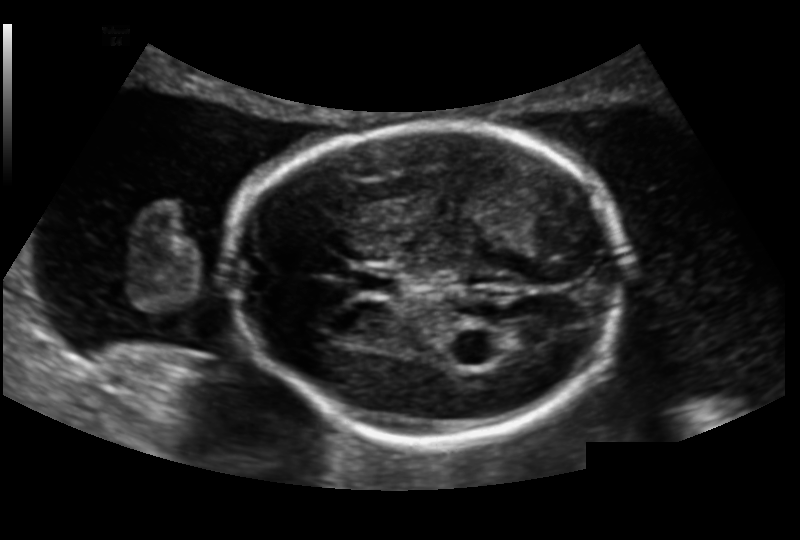
Fetal head ultrasound. Image width: 121.1 mm. Locate the fetal head and, if visible, the cavum septum pellucidum (CSP) and lateral ventricle (LV). Give bounding boxes as [x1,y1,x2,y2].

Head: [229,123,626,444]
CSP: [352,268,402,297]
Lateral ventricle: [496,318,553,355]